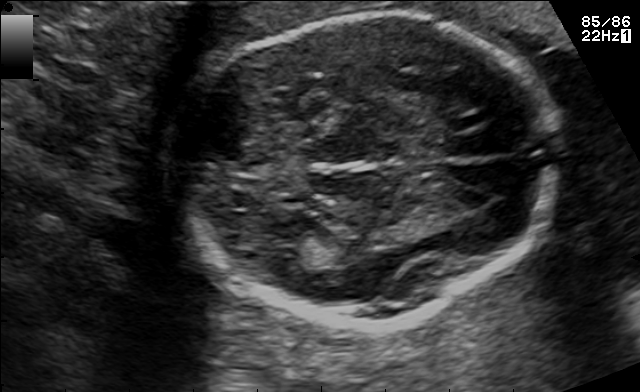
Fetal brain, trans-thalamic plane. Locate the fetal head and, if visible, the cavum septum pellucidum (CSP) and lateral ventricle (LV). Give bounding boxes as [x1,y1,x2,y2].

Head: [176,12,562,327]